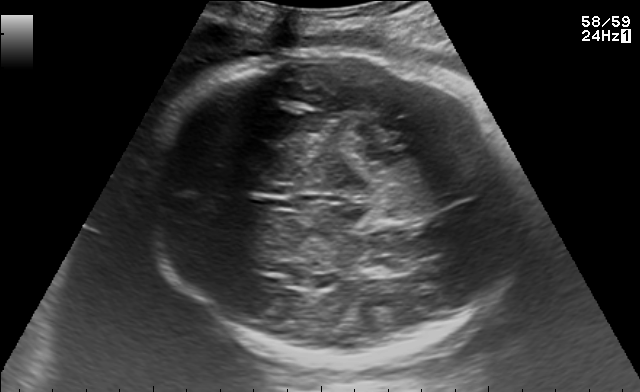
Classify this ultrasound image as one of these — fetal abdomen, fetal brain, fetal femur, fetal thorax, maternal cervix, or other. If it's fetal brain and one of the three standard brain planes (trans-thalamic, trans-cerebellum, trans-ventricular), name which.

Fetal brain (trans-thalamic plane)